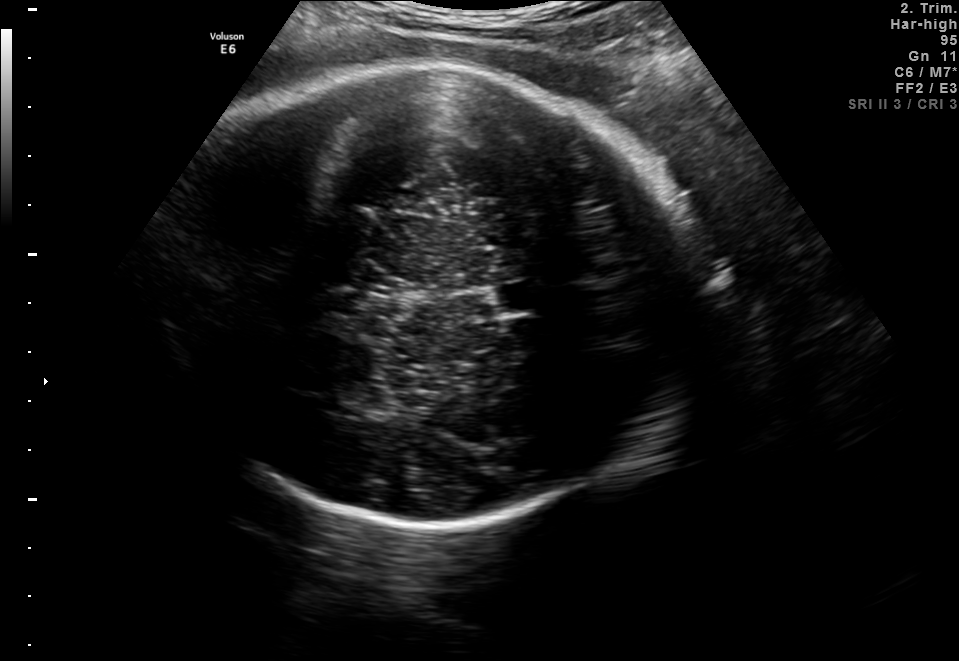
Fetal brain, trans-thalamic plane. Give [x1,y1,x2,y2] bounding boxes for each visible structure among: fetal head, CSP, LV.

Head: [155,66,702,527]
CSP: [490,278,555,318]